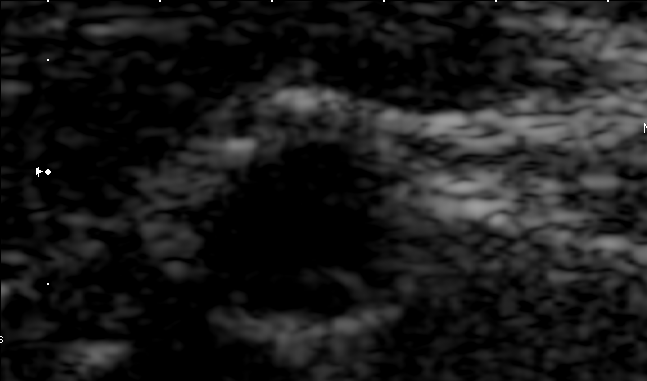
Identify the standard plane in this ultrasound image: fetal abdomen, fetal brain, fetal femur, fetal thorax, maternal cervix, or other. If it's fetal brain and one of the three standard brain planes (trans-thalamic, trans-cerebellum, trans-ventricular), name which.

Other